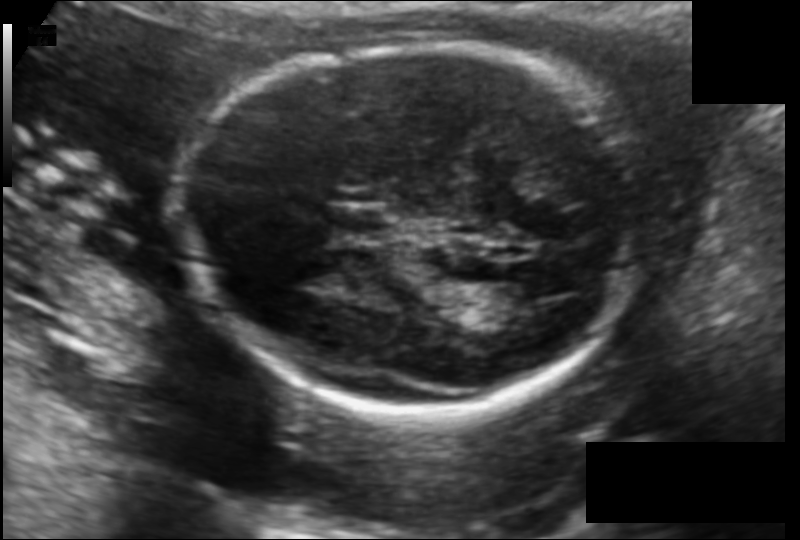
Fetal head ultrasound. Image width: 98.5 mm. Locate the cavum septum pellucidum.

CSP: [331,207,387,241]